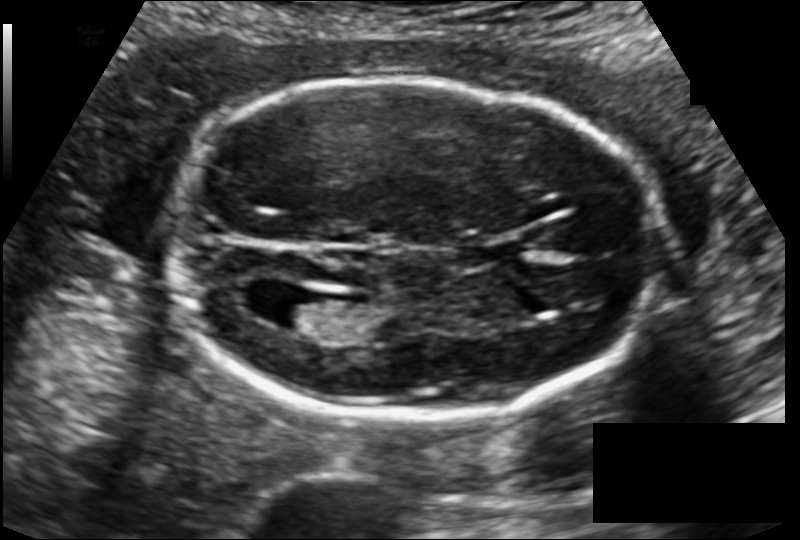
Fetal head ultrasound. Image width: 103.4 mm. Locate the fetal head and, if visible, the cavum septum pellucidum (CSP) and lateral ventricle (LV). Give bounding boxes as [x1,y1,x2,y2].

Head: [163,78,657,419]
CSP: [462,231,528,271]
Lateral ventricle: [262,285,334,337]